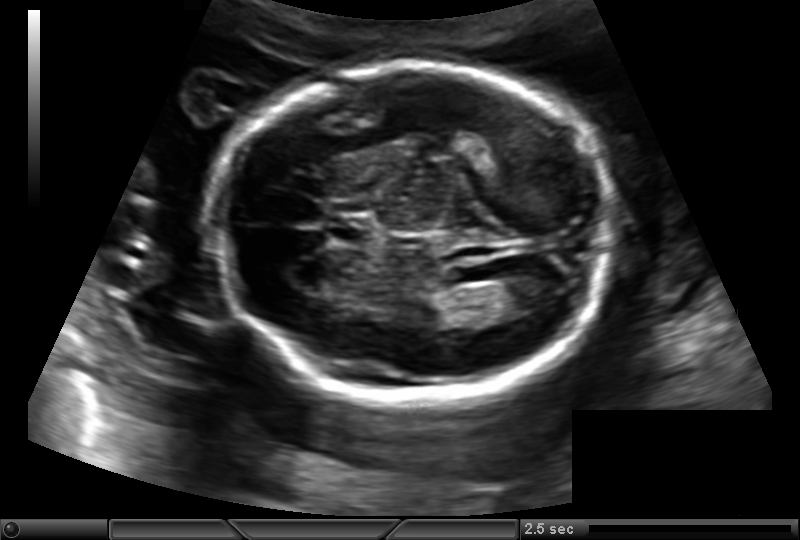
Estimate the fetal head circumference from this 2D ultrasound. Image width: 116.2 mm.

Head circumference: 174.9 mm.